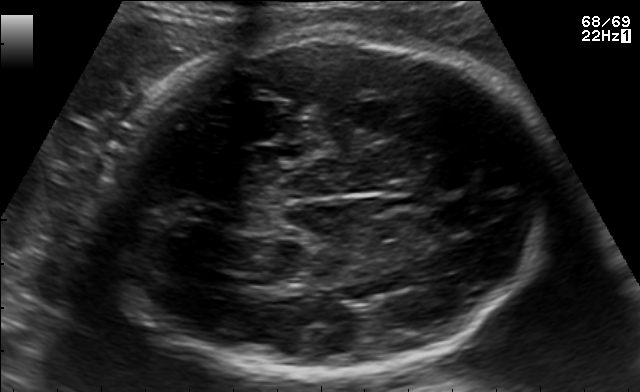
Fetal brain, trans-thalamic plane. Give [x1,y1,x2,y2] bounding boxes for each visible structure among: fetal head, CSP, LV.

Head: [102,32,550,379]